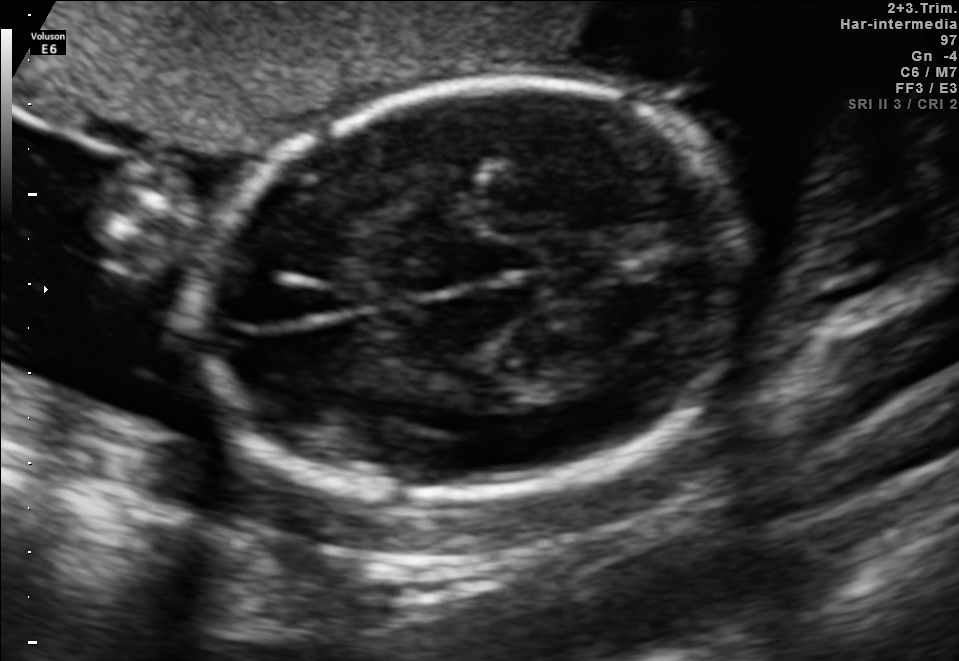
Fetal brain, trans-thalamic plane. Locate the fetal head.

Head: [193,80,752,495]